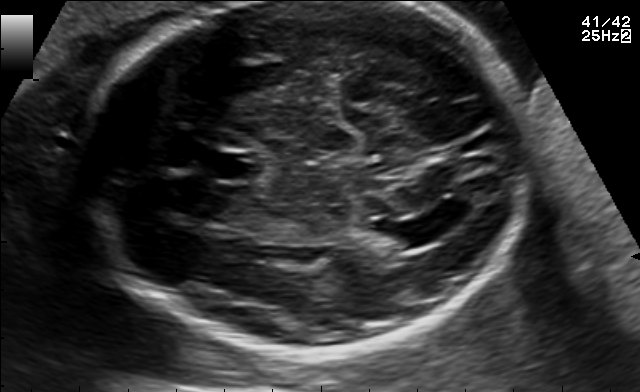
Fetal brain, trans-ventricular plane. Where is the cavum septum pellucidum?

CSP bounding box: [197,150,263,183]